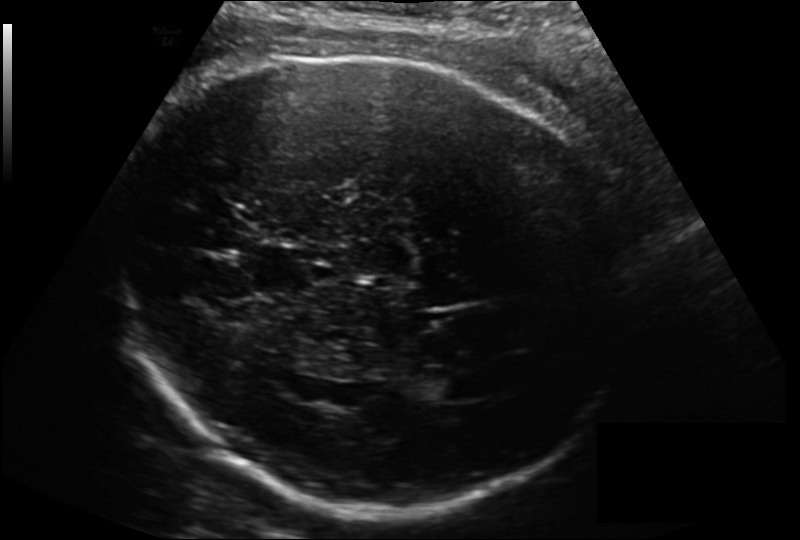
Estimate the fetal head circumference from this 2D ultrasound. Image width: 159.6 mm.

Head circumference: 307.0 mm.